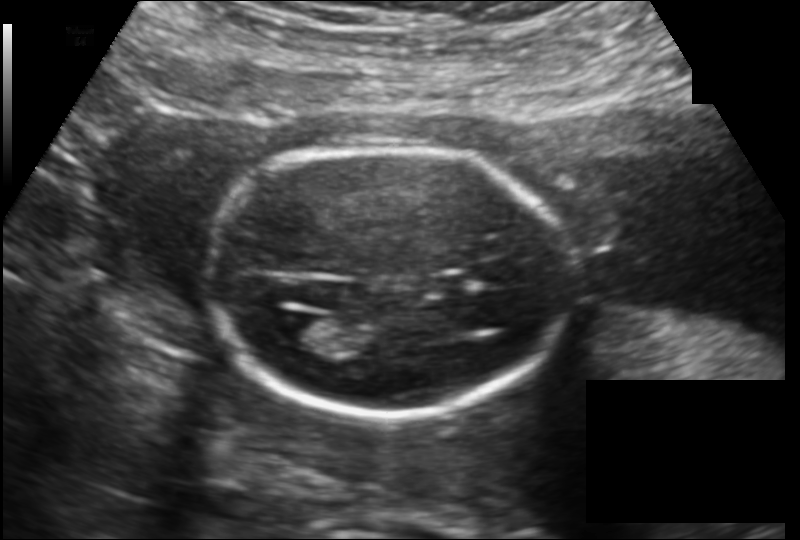
Fetal head ultrasound. Image width: 119.1 mm. Locate the lateral ventricle.

Lateral ventricle: [272,310,326,347]